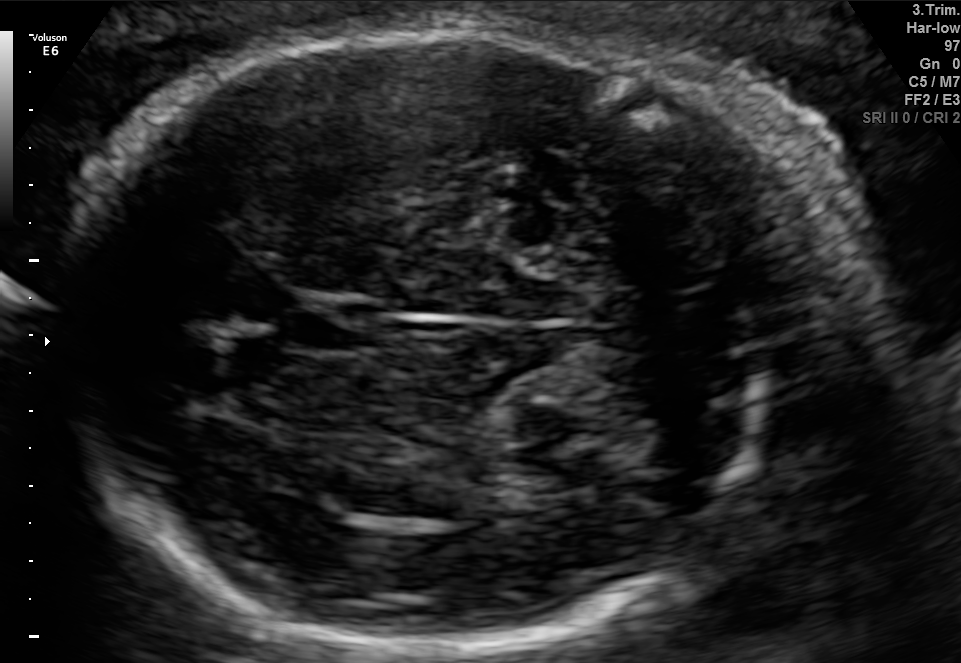
Fetal brain, trans-cerebellum plane. Where is the cavum septum pellucidum?

CSP bounding box: [279,290,371,354]